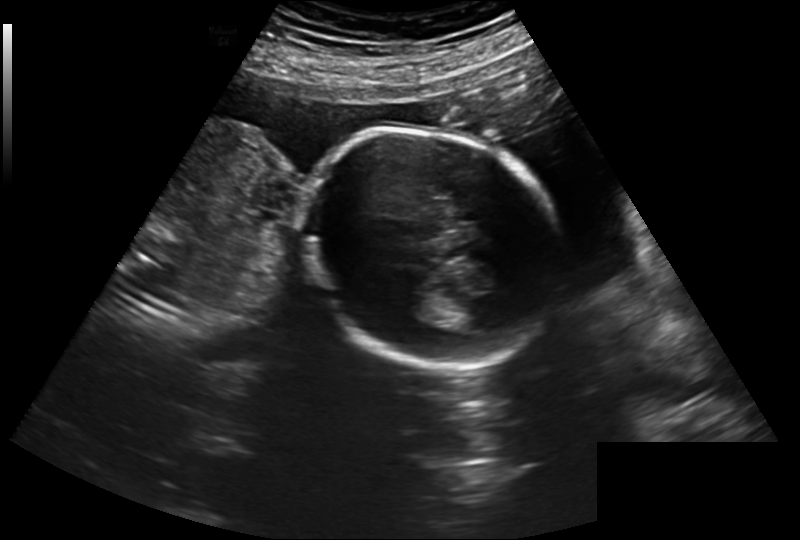
Estimate the fetal head circumference from this 2D ultrasound.

Head circumference: 214.4 mm (image width 207.9 mm).